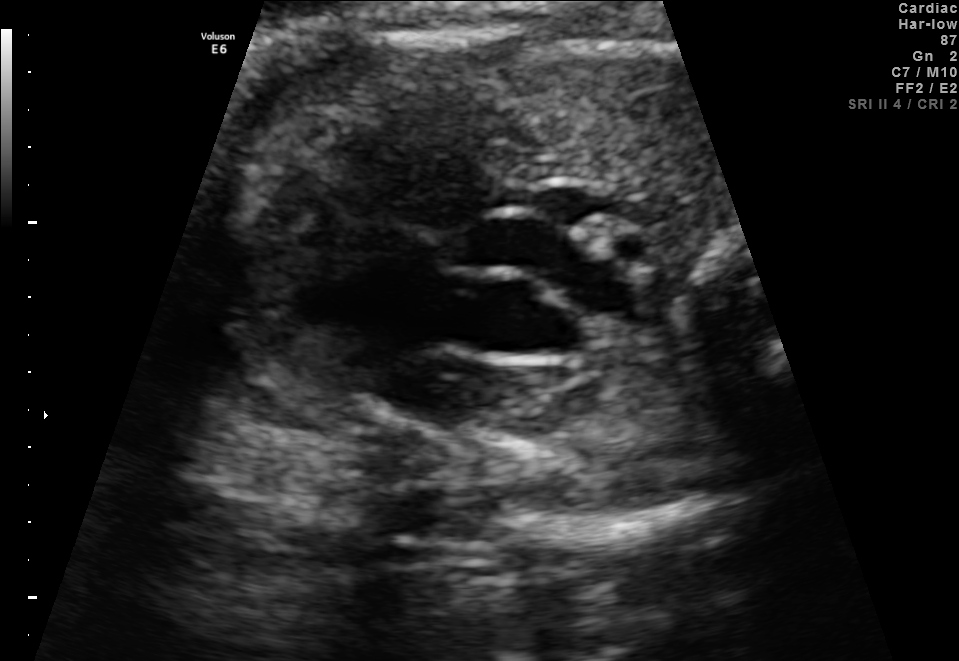
Classify this ultrasound image as one of these — fetal abdomen, fetal brain, fetal femur, fetal thorax, maternal cervix, or other. If it's fetal brain and one of the three standard brain planes (trans-thalamic, trans-cerebellum, trans-ventricular), name which.

Fetal thorax